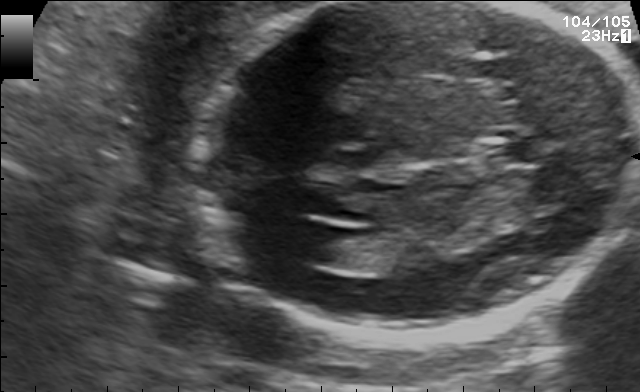
Fetal brain, trans-ventricular plane. Where is the lateral ventricle?

Lateral ventricle bounding box: [278,215,349,268]